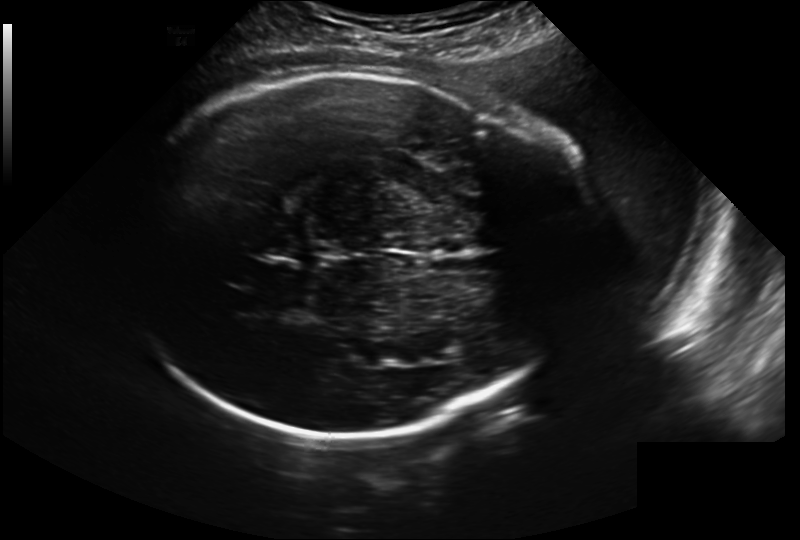
In this fetal head ultrasound, give the bounding box of the fetal head. Image width: 192.7 mm.

[129,73,554,438]